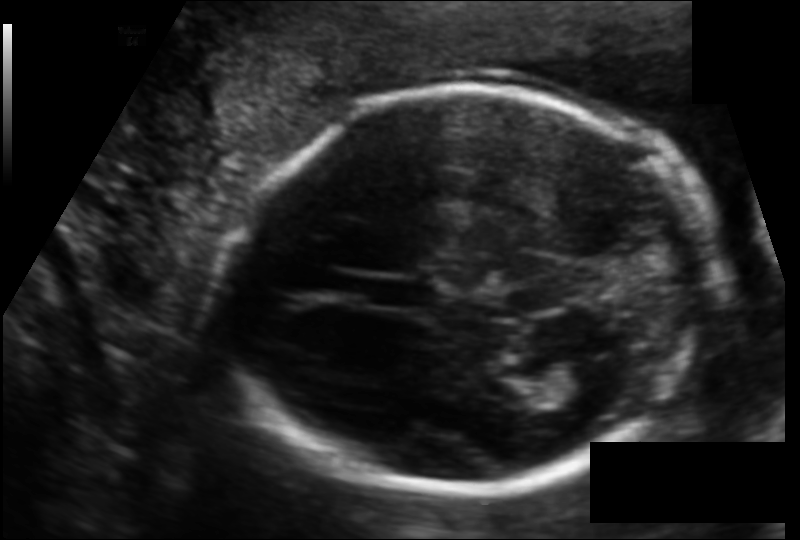
Fetal head ultrasound. Image width: 95.3 mm. Give [x1,y1,x2,y2] bounding boxes for each visible structure among: fetal head, CSP, LV.

Head: [232,83,717,491]
CSP: [370,277,434,308]
Lateral ventricle: [527,347,624,417]